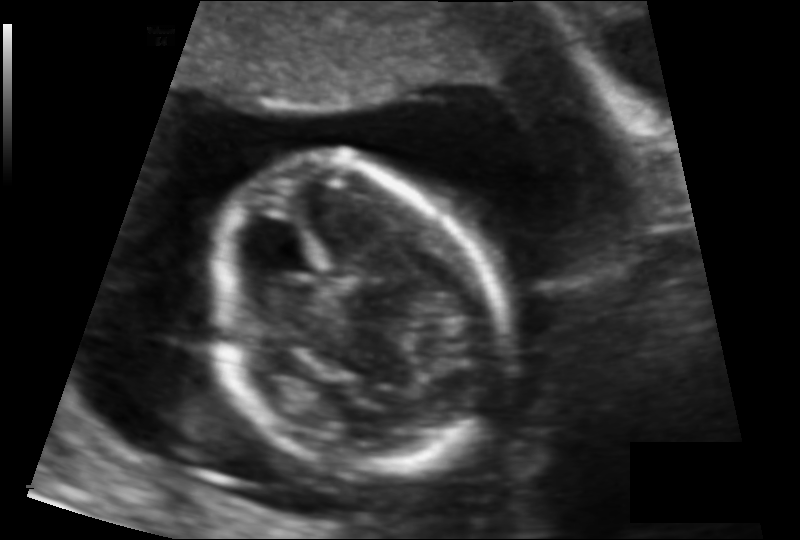
In this fetal head ultrasound, give the bounding box of the fetal head. Image width: 82.6 mm.

[211,157,504,473]